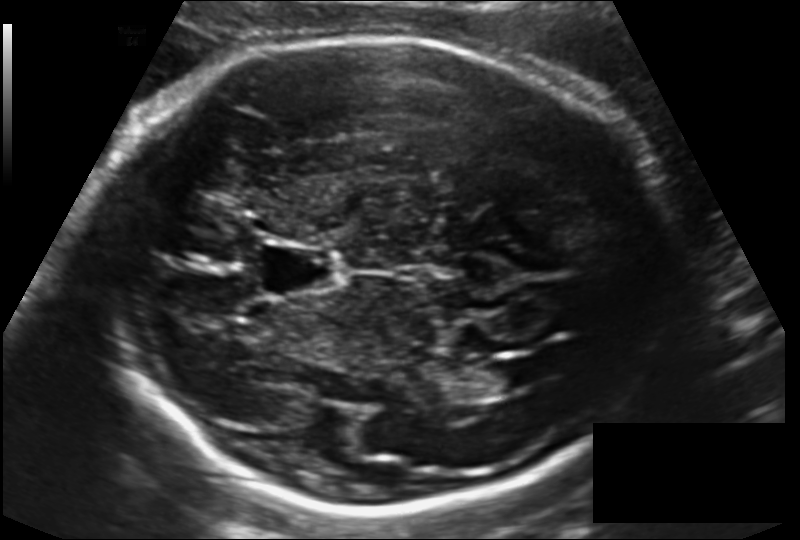
Fetal head ultrasound. Image width: 123.9 mm. Locate the lateral ventricle.

Lateral ventricle: [470,357,527,399]